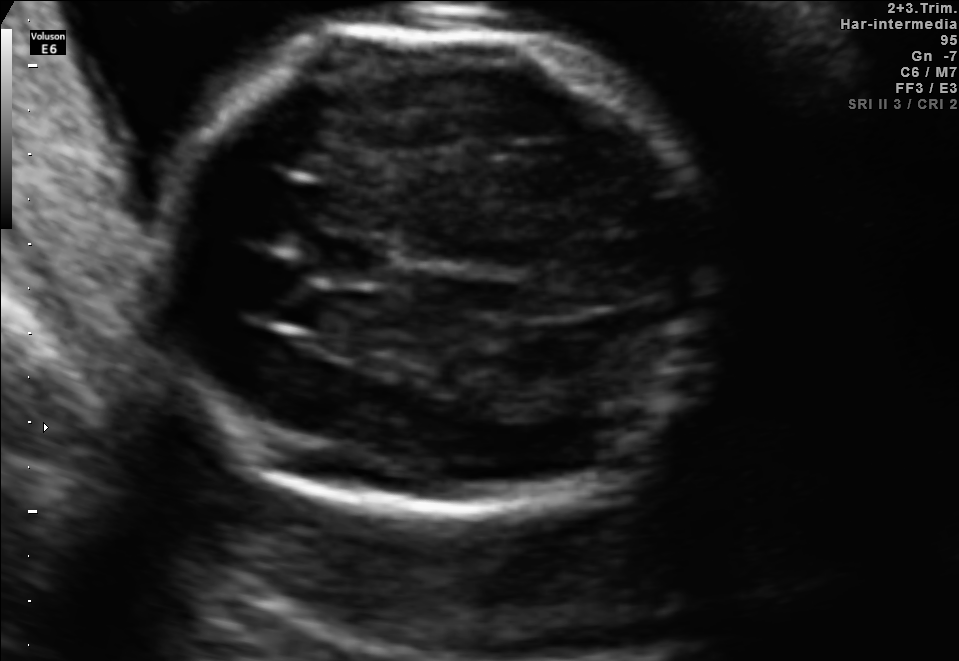
Fetal brain, trans-thalamic plane. Locate the cavum septum pellucidum.

CSP: [312,235,388,282]